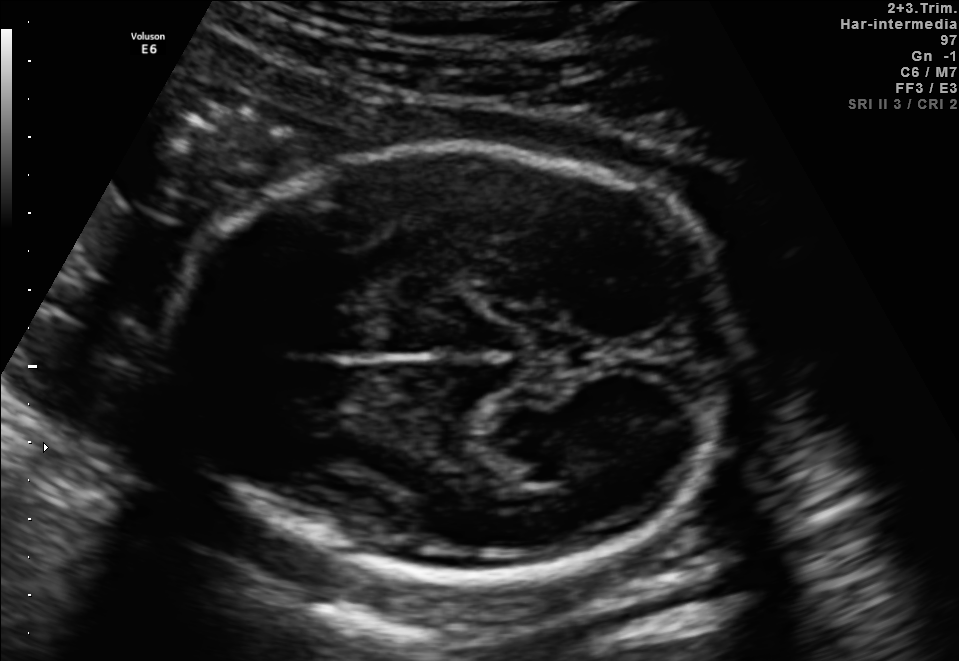
This is a 2D ultrasound frame. Does it show fetal abdomen, fetal brain, fetal femur, fetal thorax, maternal cervix, or other? If it's fetal brain and one of the three standard brain planes (trans-thalamic, trans-cerebellum, trans-ventricular), name which.

Fetal brain (trans-thalamic plane)